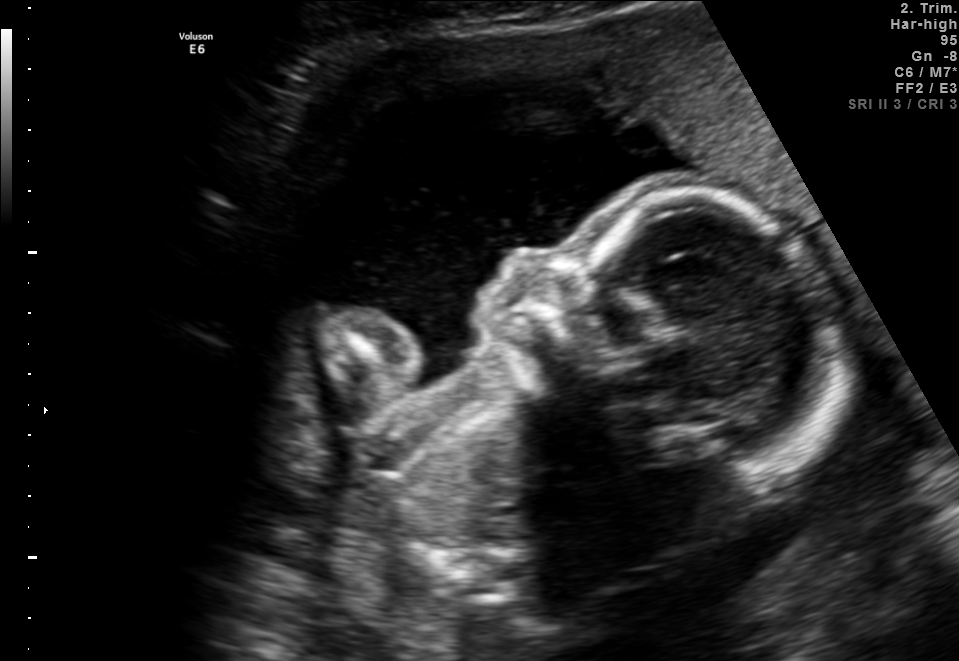
Classify this ultrasound image as one of these — fetal abdomen, fetal brain, fetal femur, fetal thorax, maternal cervix, or other. If it's fetal brain and one of the three standard brain planes (trans-thalamic, trans-cerebellum, trans-ventricular), name which.

Other